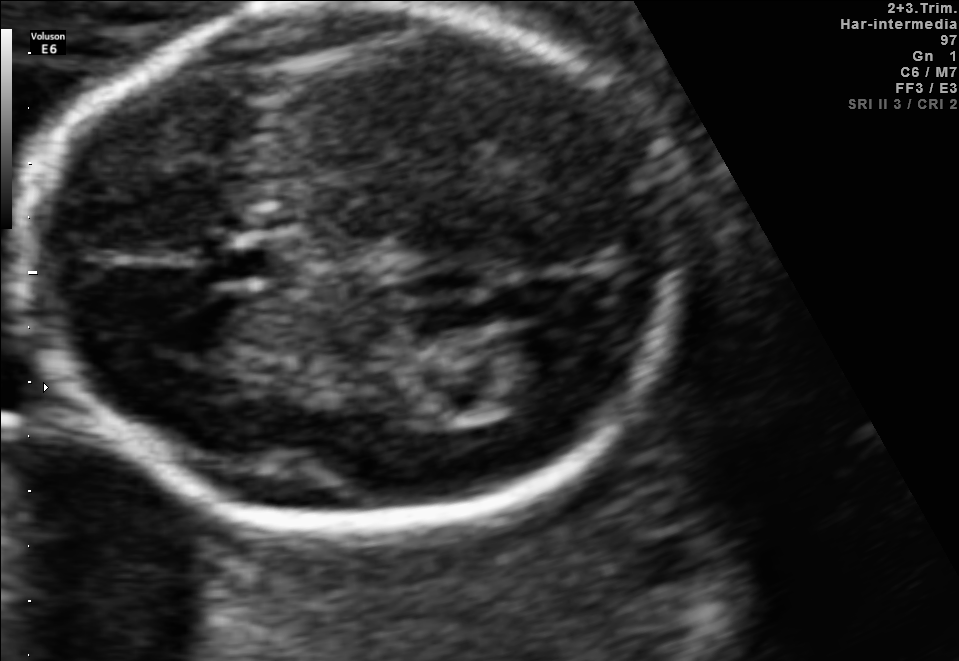
Fetal brain, trans-thalamic plane. Locate the fetal head.

Head: [16,3,687,546]